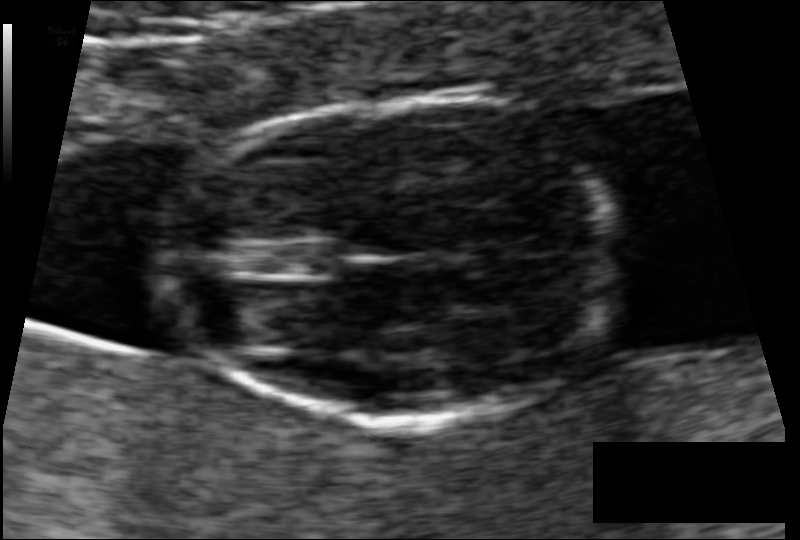
Fetal head ultrasound. Image width: 49.5 mm. Locate the fetal head and, if visible, the cavum septum pellucidum (CSP) and lateral ventricle (LV). Give bounding boxes as [x1,y1,x2,y2].

Head: [171,99,616,422]